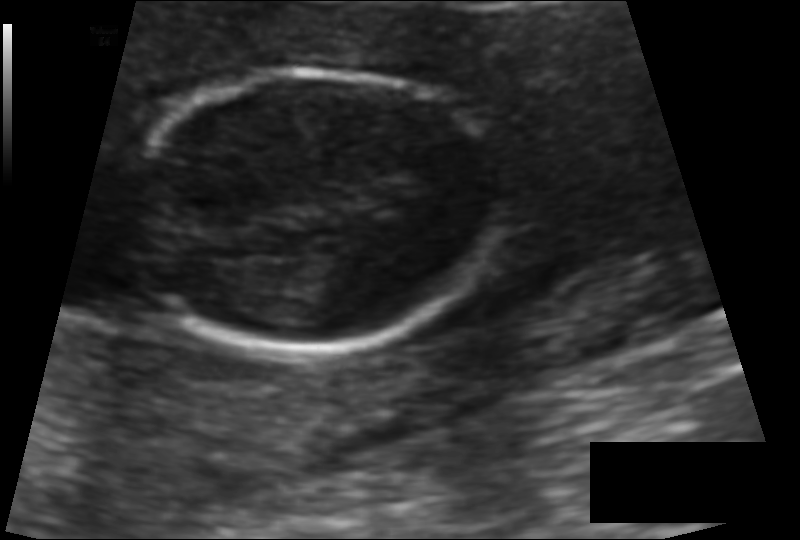
Fetal head ultrasound. Image width: 75.9 mm. Locate the fetal head and, if visible, the cavum septum pellucidum (CSP) and lateral ventricle (LV). Give bounding boxes as [x1,y1,x2,y2].

Head: [132,72,496,355]